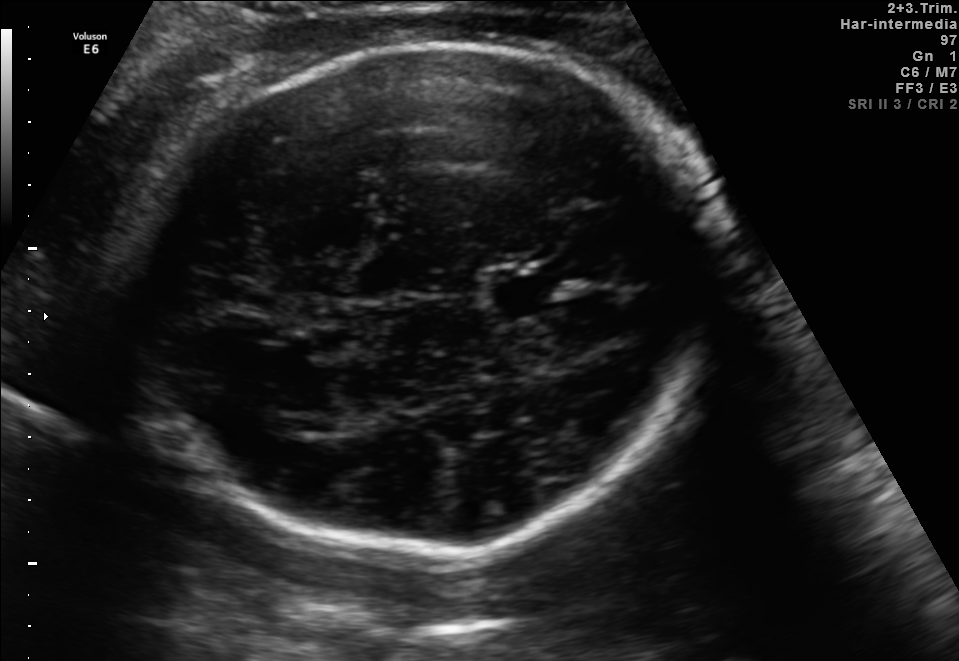
Fetal brain, trans-thalamic plane. Locate the cavum septum pellucidum.

CSP: [485,267,562,319]